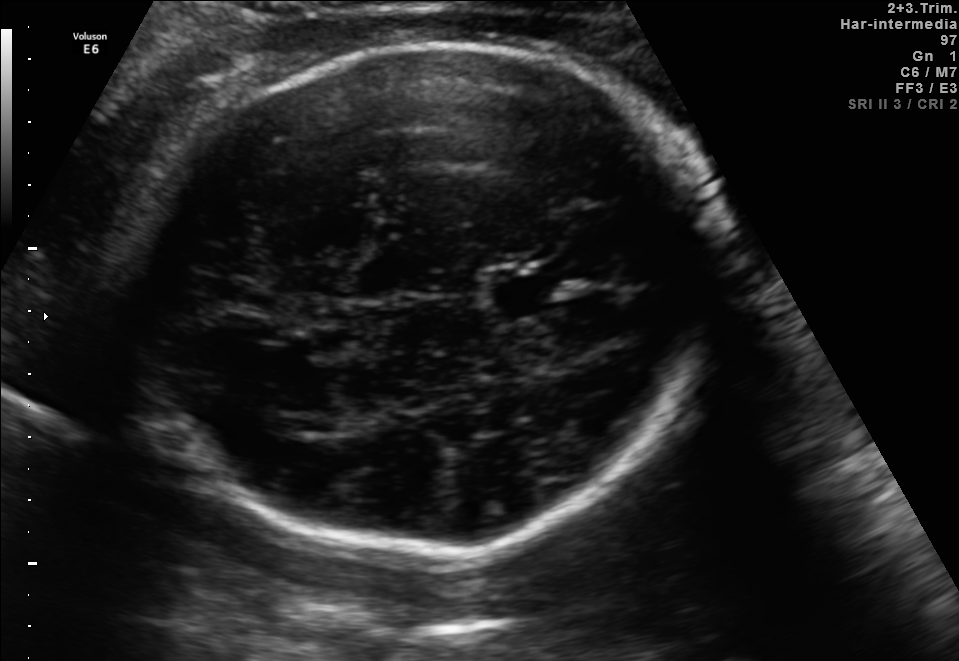
Fetal brain, trans-thalamic plane. Where is the cavum septum pellucidum?

CSP bounding box: [485,267,562,319]